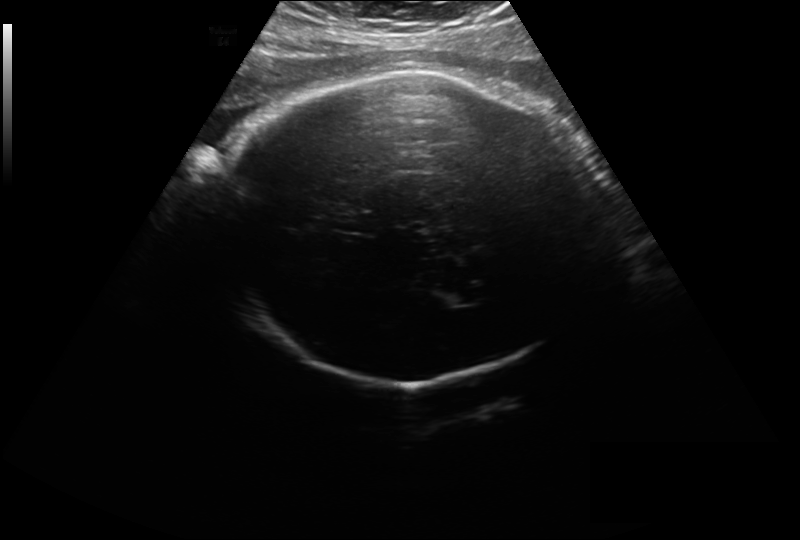
What is the fetal head circumference? Image width is 237.5 mm.

329.3 mm